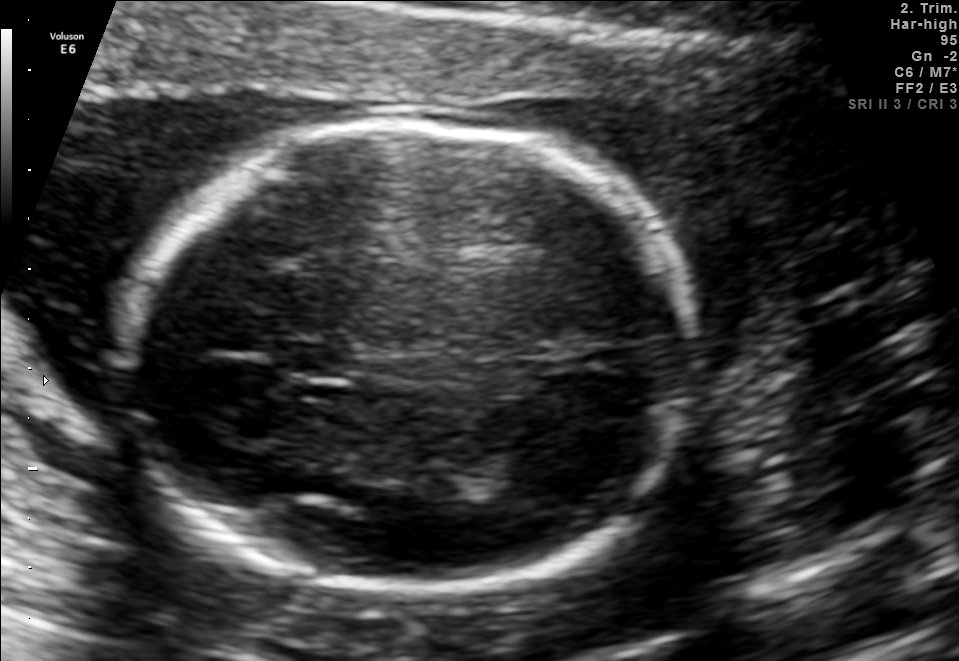
Fetal brain, trans-thalamic plane. Locate the cavum septum pellucidum.

CSP: [274,340,346,377]